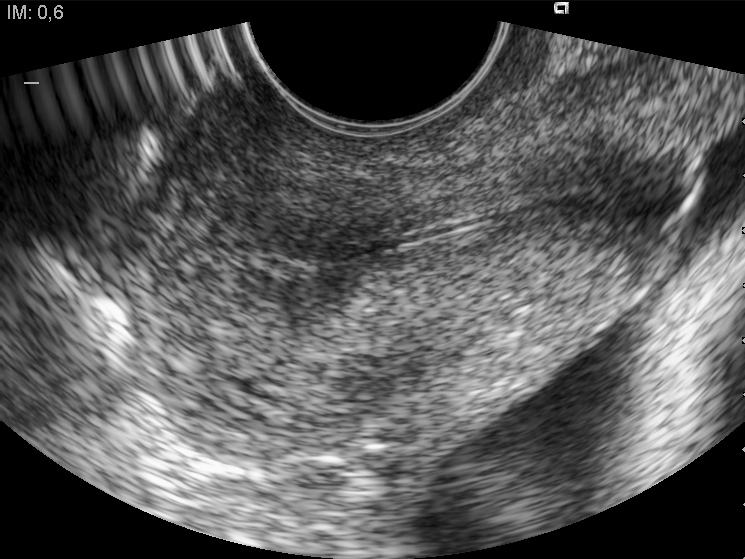
Identify the standard plane in this ultrasound image: fetal abdomen, fetal brain, fetal femur, fetal thorax, maternal cervix, or other. If it's fetal brain and one of the three standard brain planes (trans-thalamic, trans-cerebellum, trans-ventricular), name which.

Maternal cervix